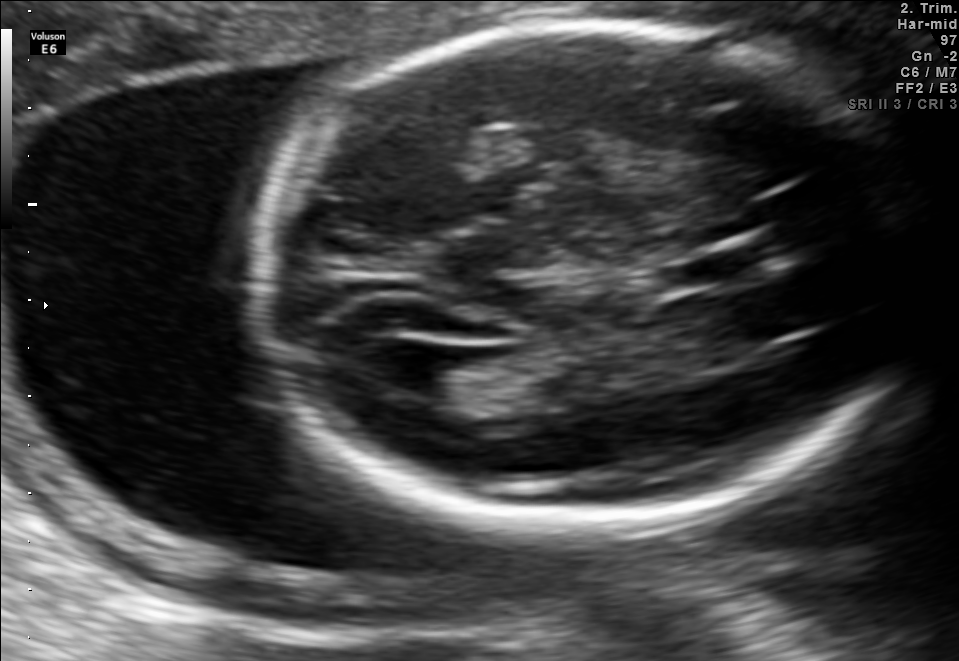
In this fetal brain, trans-ventricular plane, give bounding boxes for the head outline, cavum septum pellucidum (CSP), and lateral ventricle (LV), where visible.

Head: [243,15,934,544]
CSP: [661,244,752,298]
Lateral ventricle: [366,337,455,400]